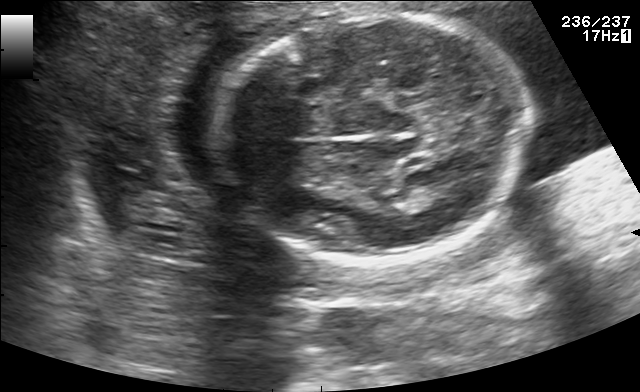
Fetal brain, trans-thalamic plane. Where is the fetal head?

Head bounding box: [214,10,532,263]